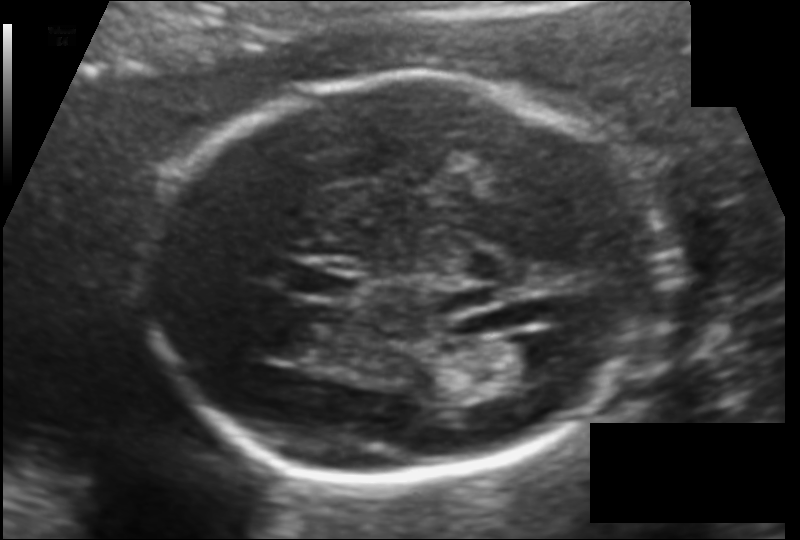
Fetal head ultrasound. Image width: 95.9 mm. Where is the fetal head?

Head bounding box: [153,74,664,481]